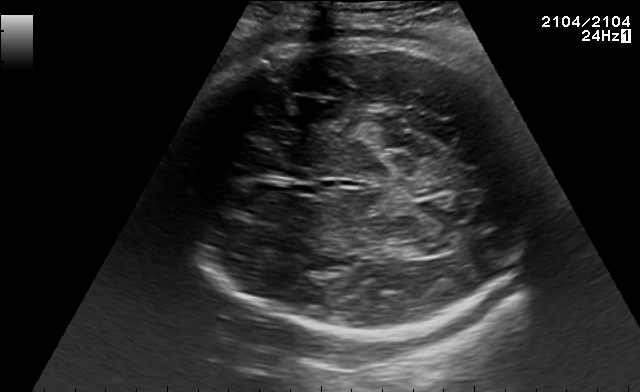
In this fetal brain, trans-thalamic plane, give bounding boxes for the head outline, cavum septum pellucidum (CSP), and lateral ventricle (LV), where visible.

Head: [168,40,538,335]
CSP: [293,185,317,194]
Lateral ventricle: [412,234,459,258]